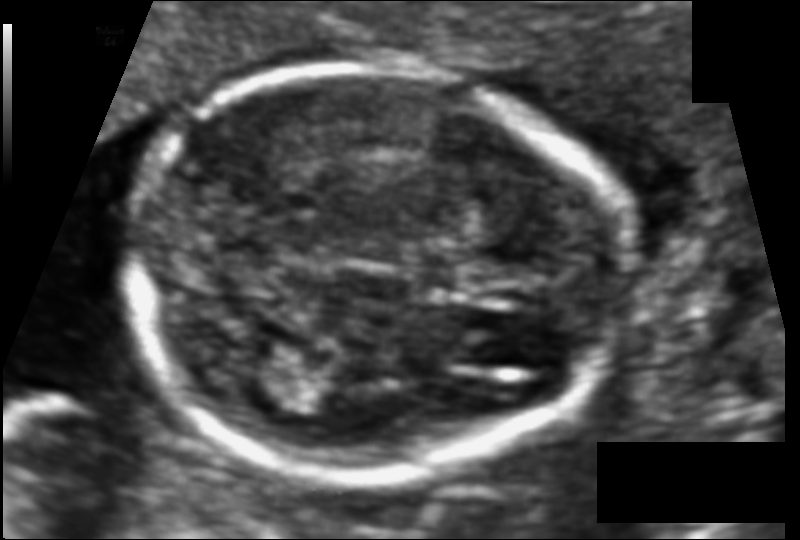
Estimate the fetal head circumference from this 2D ultrasound. Image width: 65.0 mm.

Head circumference: 122.0 mm.